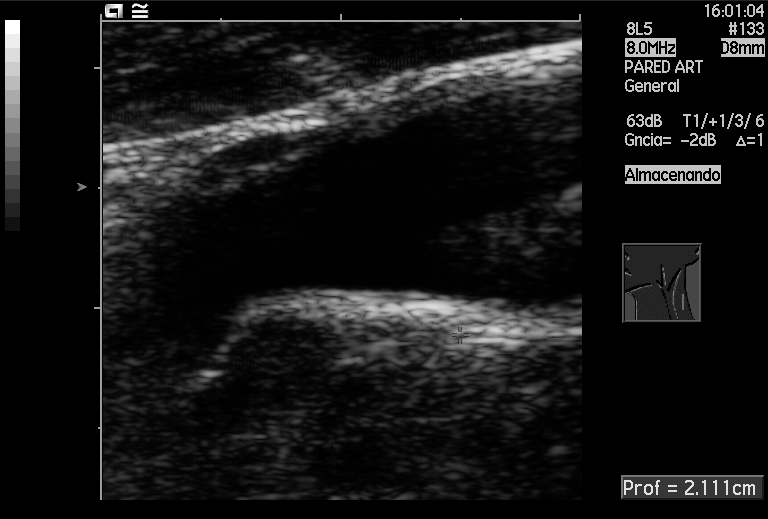
Which standard ultrasound plane is shown: fetal abdomen, fetal brain, fetal femur, fetal thorax, maternal cervix, or other? If it's fetal brain and one of the three standard brain planes (trans-thalamic, trans-cerebellum, trans-ventricular), name which.

Other